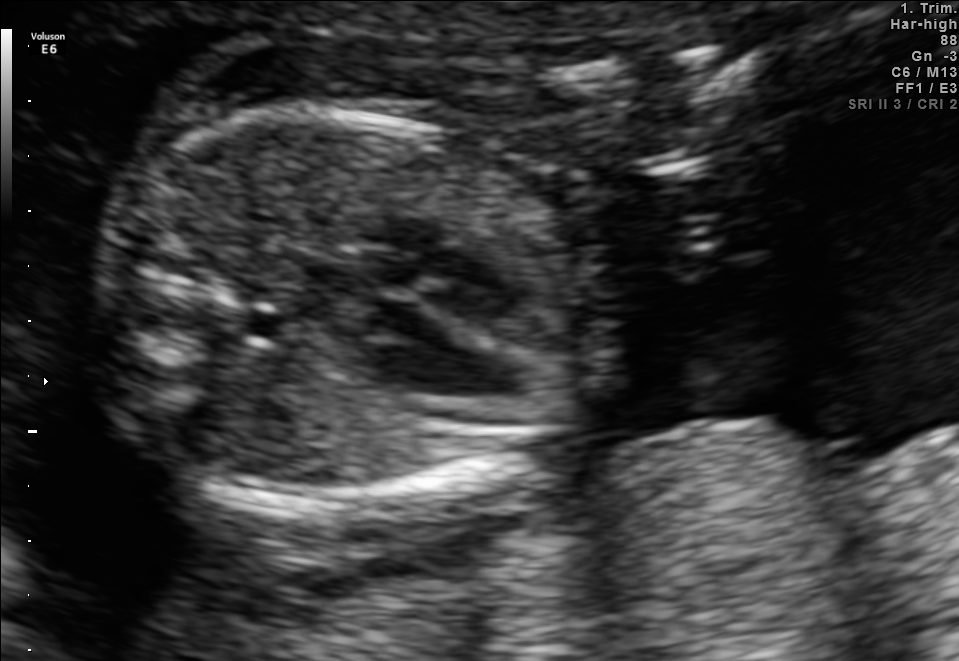
Classify this ultrasound image as one of these — fetal abdomen, fetal brain, fetal femur, fetal thorax, maternal cervix, or other. If it's fetal brain and one of the three standard brain planes (trans-thalamic, trans-cerebellum, trans-ventricular), name which.

Fetal thorax